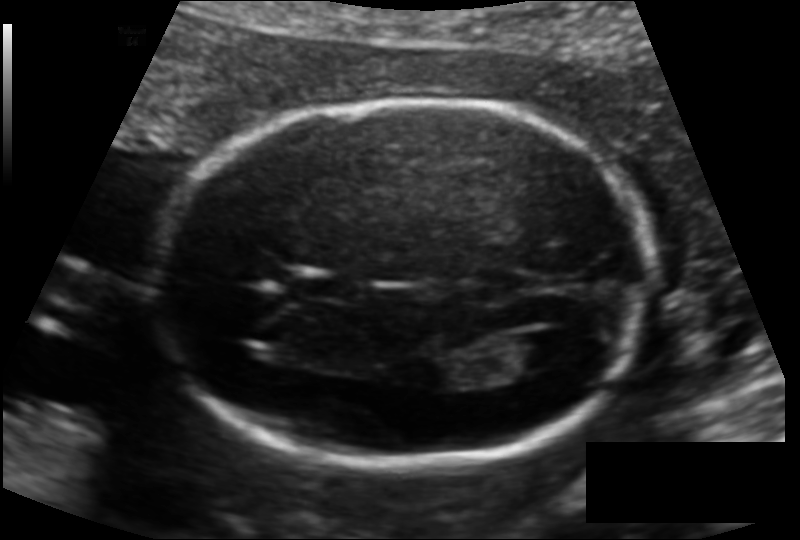
Fetal head ultrasound. Image width: 102.6 mm. Locate the fetal head.

Head: [155,99,650,466]